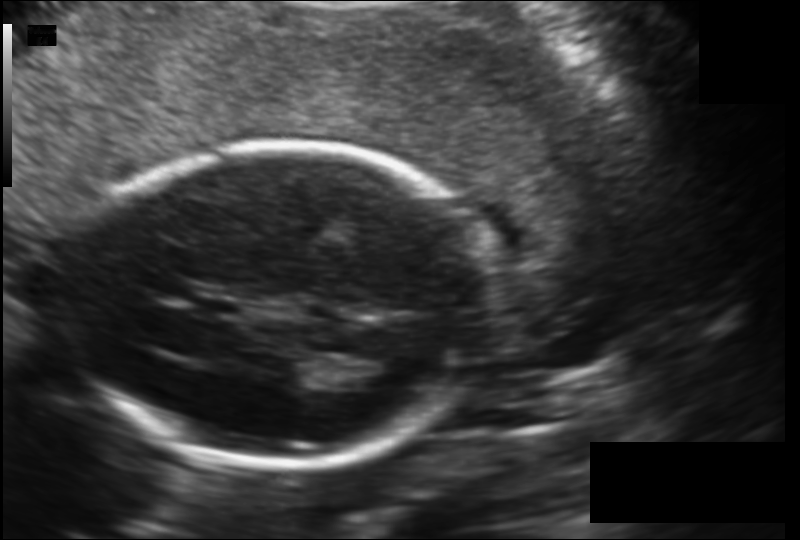
From this fetal ultrasound, estimate the head circumference (image width 117.3 mm).

Head circumference: 174.8 mm.